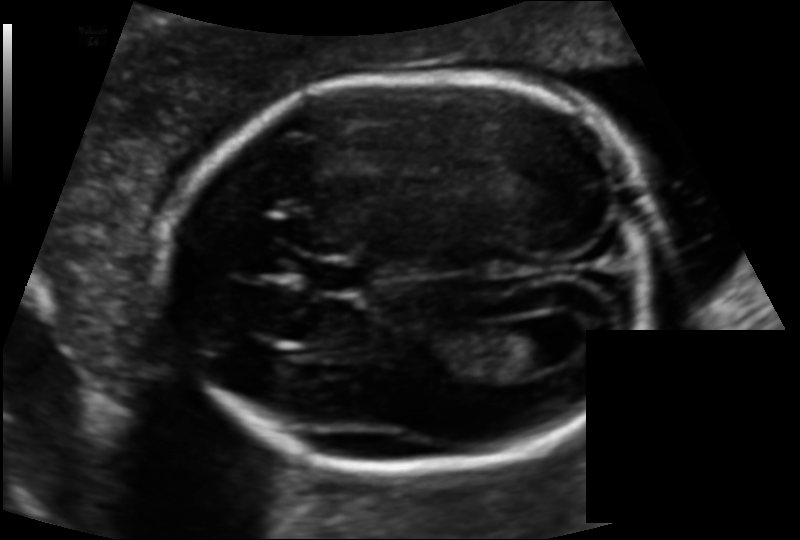
Fetal head ultrasound. Image width: 95.5 mm. Locate the cavum septum pellucidum.

CSP: [305,255,371,295]